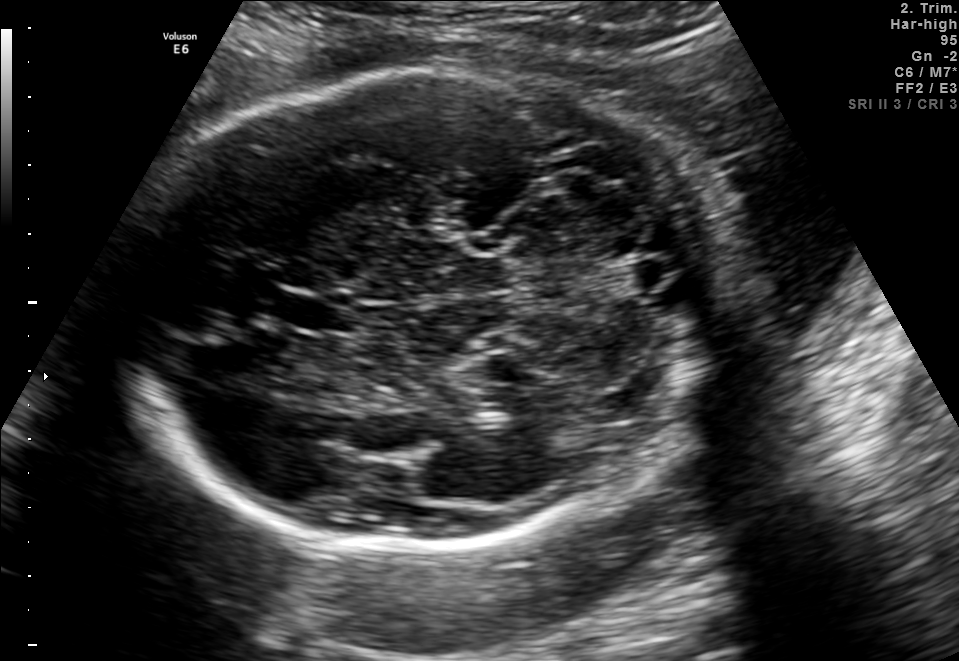
In this fetal brain, trans-cerebellum plane, give the bounding box of the fetal head.

[123,71,720,554]